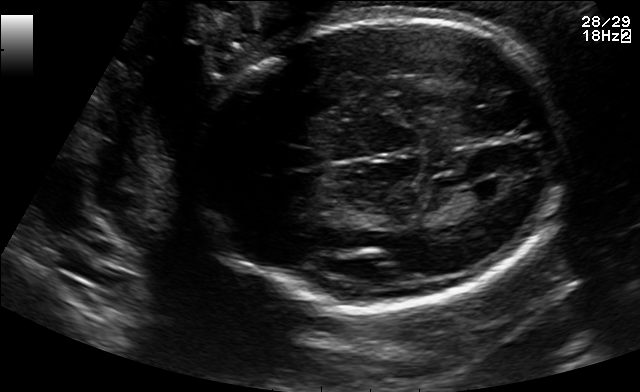
Fetal brain, trans-ventricular plane. Locate the fetal head and, if visible, the cavum septum pellucidum (CSP) and lateral ventricle (LV). Give bounding boxes as [x1,y1,x2,y2].

Head: [200,14,574,310]